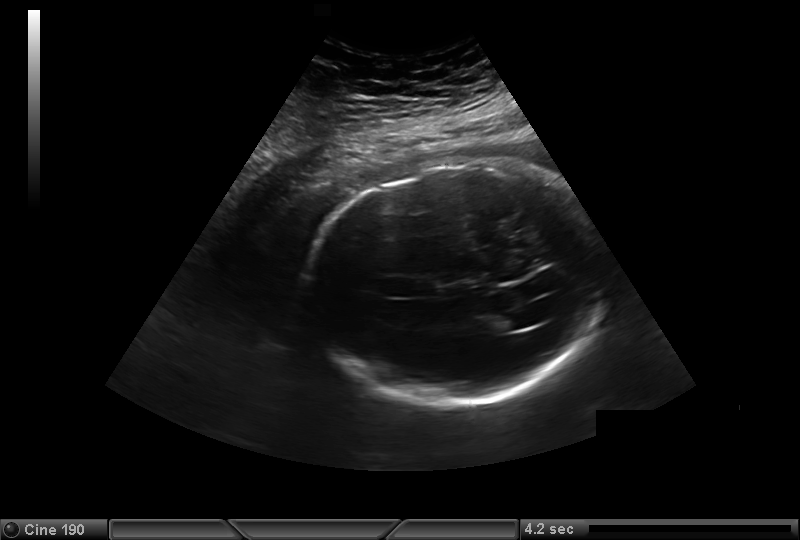
Fetal head ultrasound. Image width: 258.3 mm. Locate the fetal head.

Head: [306,164,607,405]